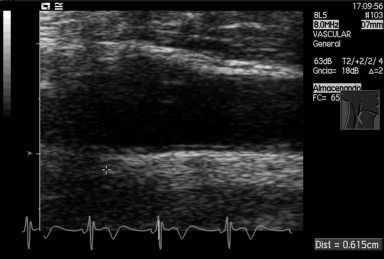
Identify the standard plane in this ultrasound image: fetal abdomen, fetal brain, fetal femur, fetal thorax, maternal cervix, or other. If it's fetal brain and one of the three standard brain planes (trans-thalamic, trans-cerebellum, trans-ventricular), name which.

Other